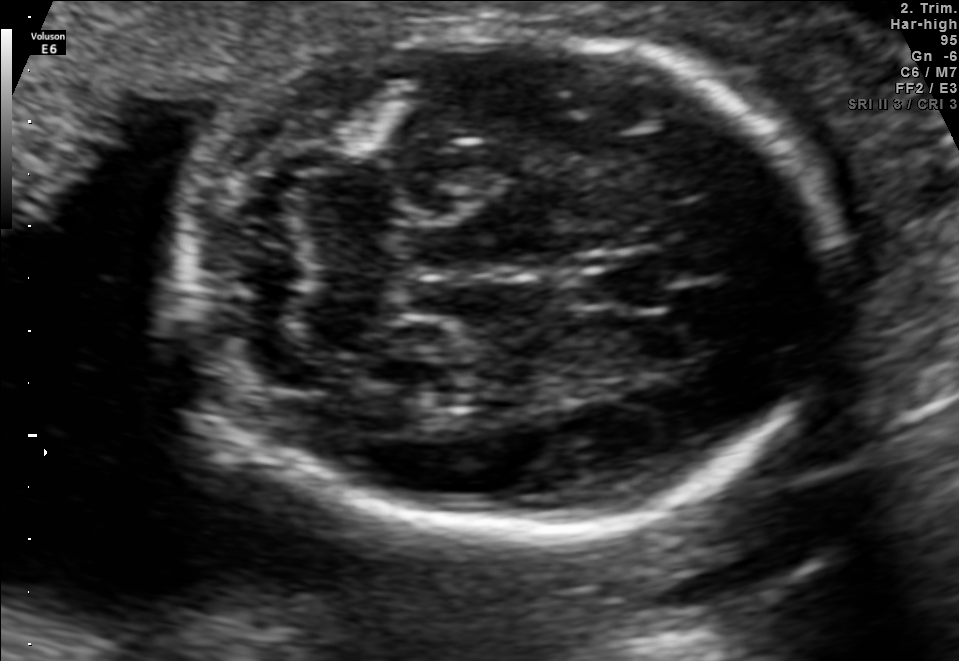
Fetal brain, trans-cerebellum plane. Locate the fetal head and, if visible, the cavum septum pellucidum (CSP) and lateral ventricle (LV). Give bounding boxes as [x1,y1,x2,y2].

Head: [182,25,835,536]
CSP: [584,261,677,316]